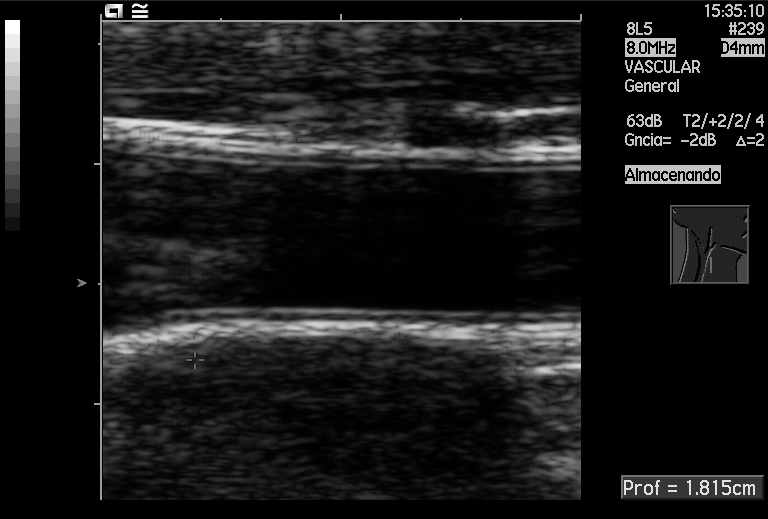
Identify the standard plane in this ultrasound image: fetal abdomen, fetal brain, fetal femur, fetal thorax, maternal cervix, or other. If it's fetal brain and one of the three standard brain planes (trans-thalamic, trans-cerebellum, trans-ventricular), name which.

Other